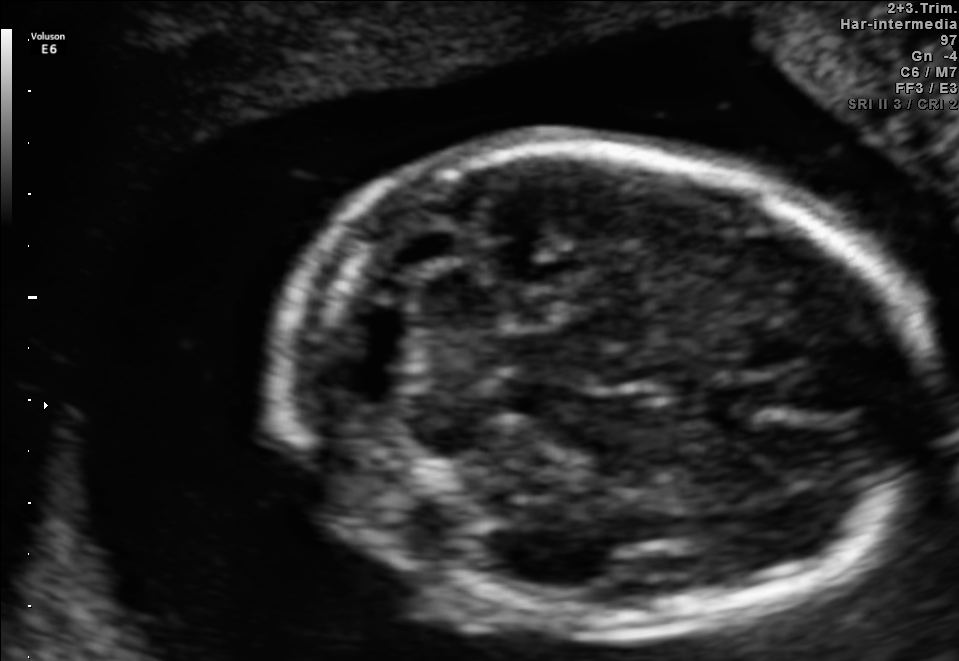
Fetal brain, trans-cerebellum plane. Locate the fetal head and, if visible, the cavum septum pellucidum (CSP) and lateral ventricle (LV). Give bounding boxes as [x1,y1,x2,y2].

Head: [272,146,925,637]
CSP: [697,375,780,427]